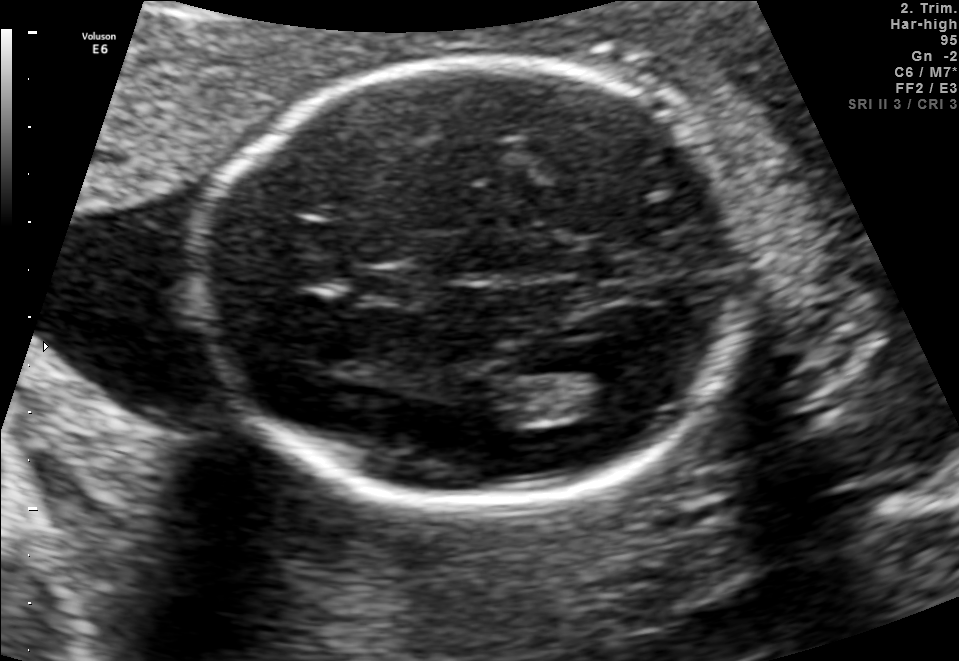
In this fetal brain, trans-thalamic plane, give the bounding box of the fetal head.

[201,59,746,502]